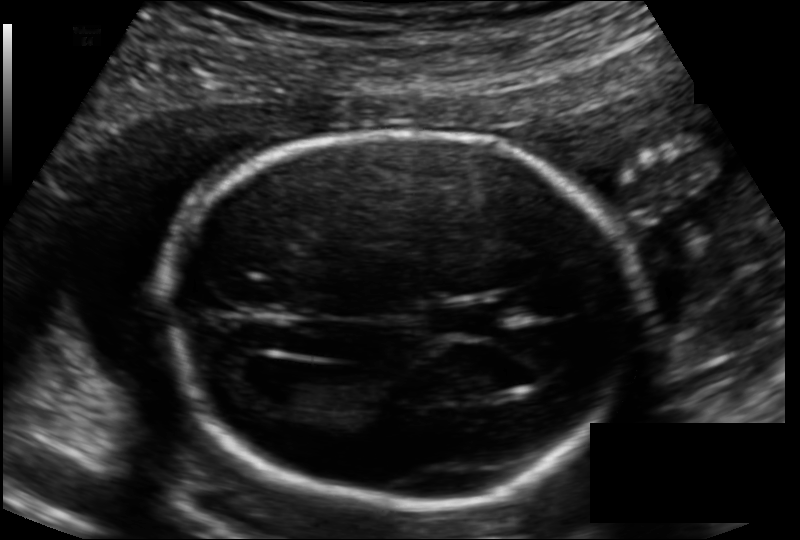
Fetal head ultrasound. Image width: 100.8 mm. Locate the cavum septum pellucidum.

CSP: [430,303,497,336]